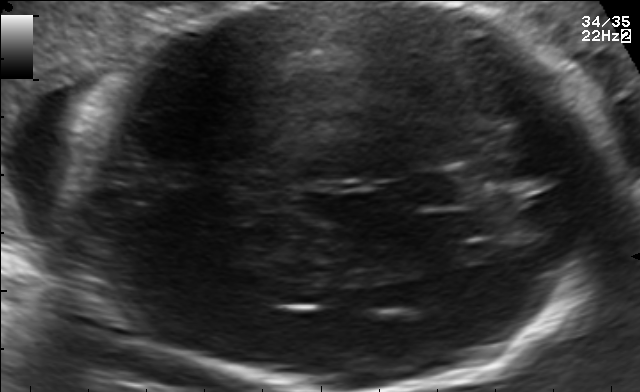
Fetal brain, trans-thalamic plane. Locate the fetal head.

Head: [65,3,622,390]